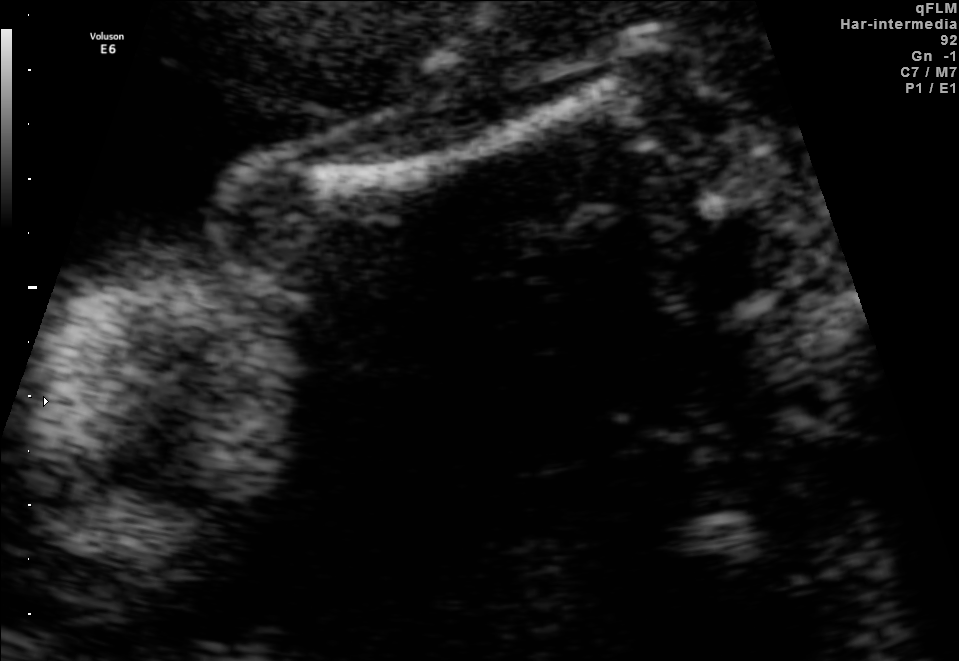
This is a 2D ultrasound frame. Does it show fetal abdomen, fetal brain, fetal femur, fetal thorax, maternal cervix, or other? If it's fetal brain and one of the three standard brain planes (trans-thalamic, trans-cerebellum, trans-ventricular), name which.

Fetal femur